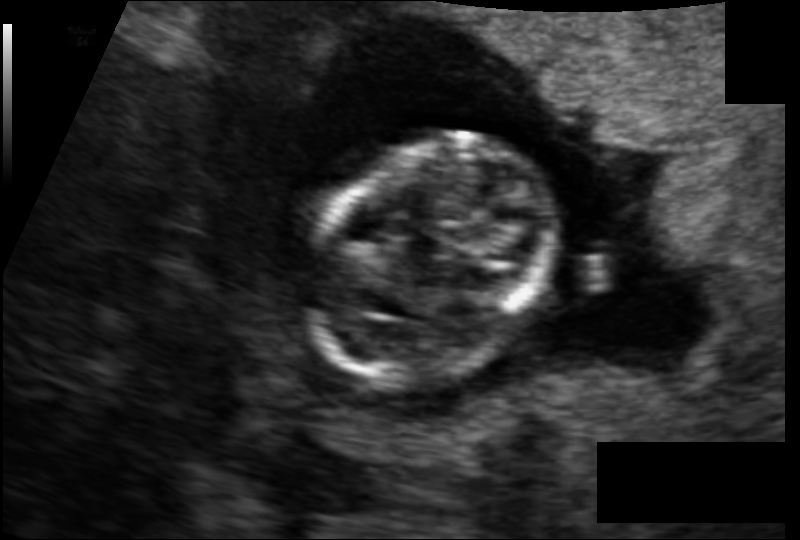
Fetal head ultrasound. Image width: 77.6 mm. Locate the fetal head.

Head: [291,134,557,378]